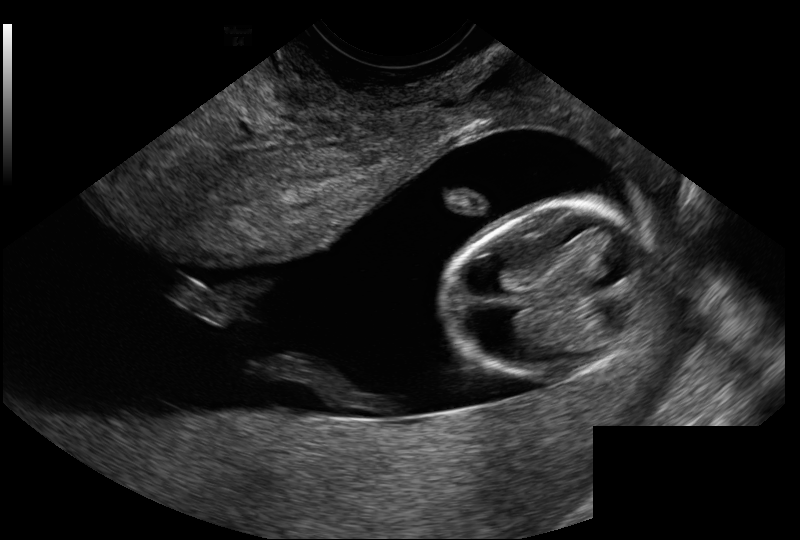
In this fetal head ultrasound, give bounding boxes for the head outline, cavum septum pellucidum (CSP), and lateral ventricle (LV), where visible. Image width: 91.5 mm.

Head: [450,202,650,379]